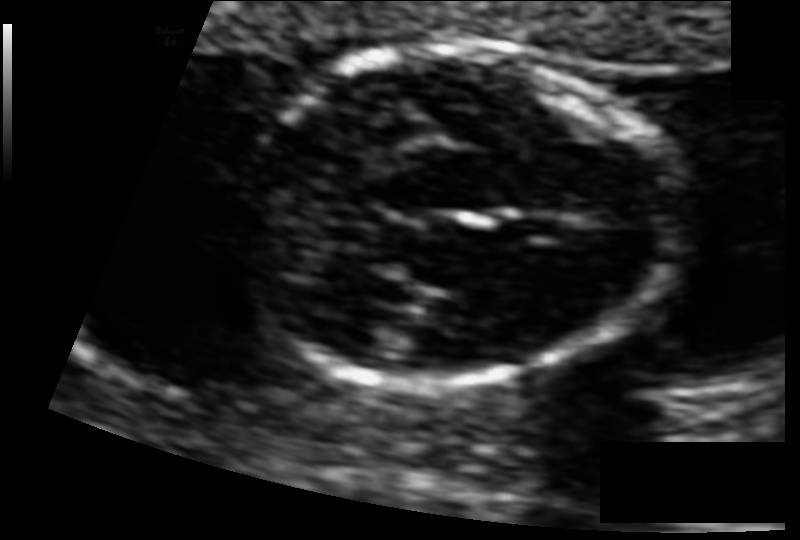
Estimate the fetal head circumference from this 2D ultrasound.

Head circumference: 92.6 mm (image width 58.4 mm).